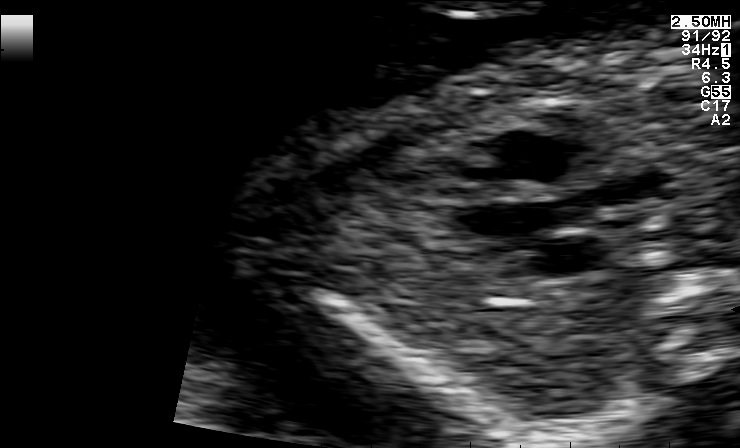
Classify this ultrasound image as one of these — fetal abdomen, fetal brain, fetal femur, fetal thorax, maternal cervix, or other. If it's fetal brain and one of the three standard brain planes (trans-thalamic, trans-cerebellum, trans-ventricular), name which.

Other